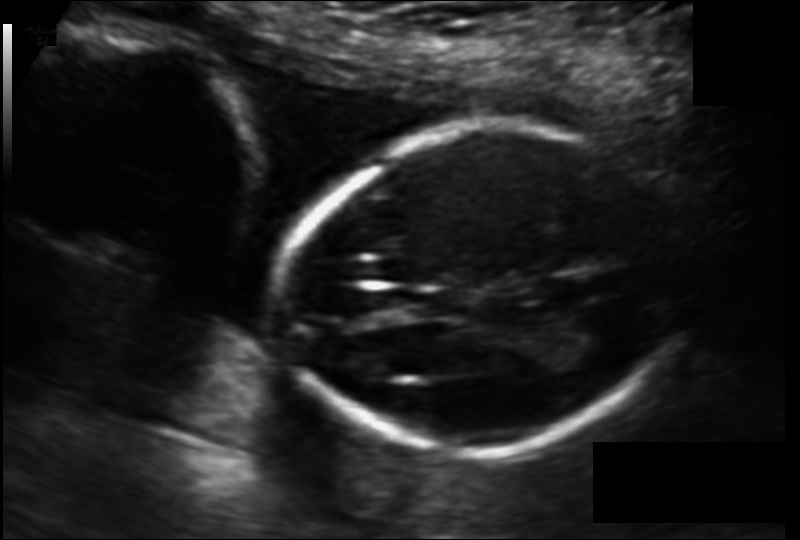
Fetal head ultrasound. Image width: 102.9 mm. Where is the fetal head?

Head bounding box: [274,123,676,453]